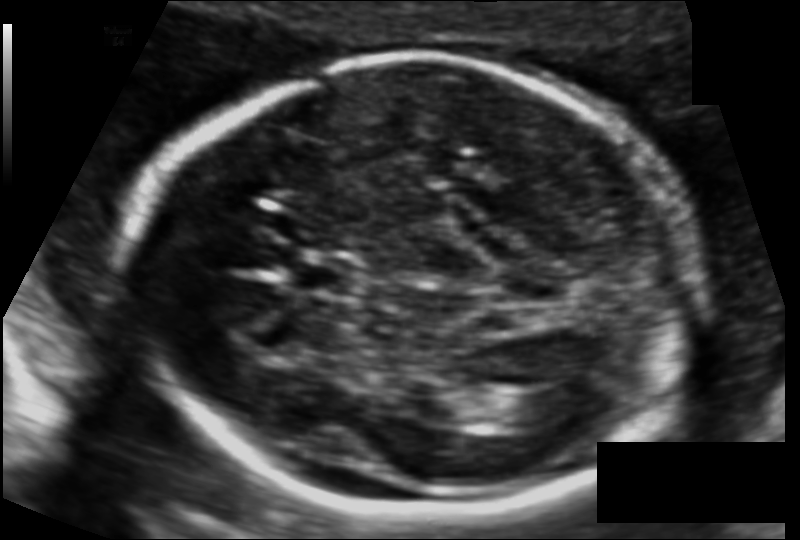
In this fetal head ultrasound, give bounding boxes for the head outline, cavum septum pellucidum (CSP), and lateral ventricle (LV), where visible. Image width: 89.5 mm.

Head: [128,59,702,512]
CSP: [284,252,352,297]
Lateral ventricle: [523,378,591,425]